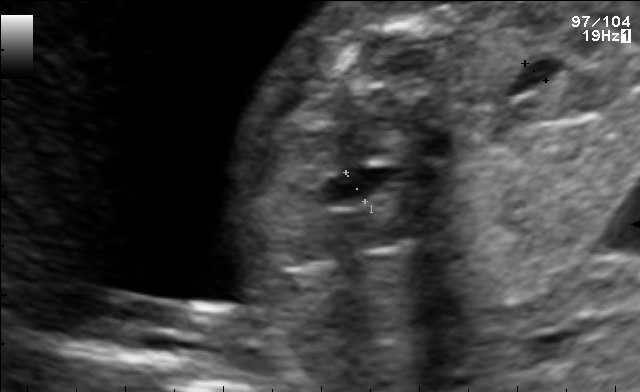
Classify this ultrasound image as one of these — fetal abdomen, fetal brain, fetal femur, fetal thorax, maternal cervix, or other. If it's fetal brain and one of the three standard brain planes (trans-thalamic, trans-cerebellum, trans-ventricular), name which.

Other